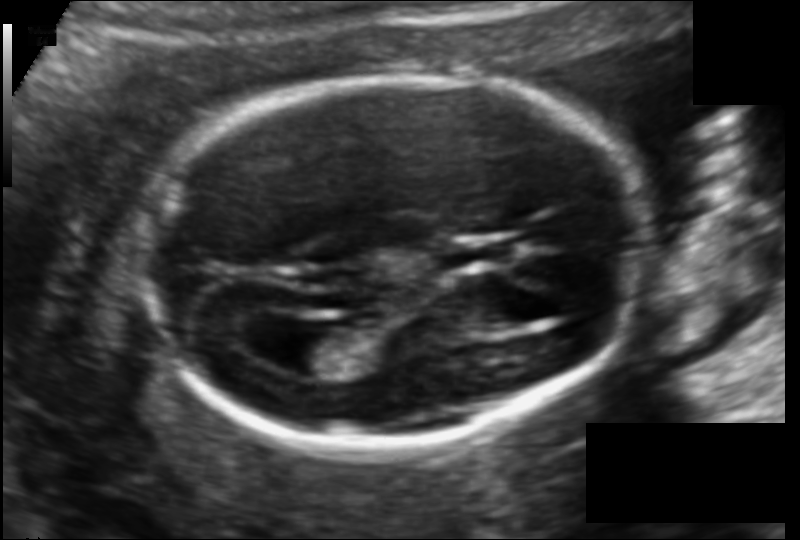
Fetal head ultrasound. Image width: 91.5 mm. Give [x1,y1,x2,y2] bounding boxes for each visible structure among: fetal head, CSP, LV.

Head: [141,77,646,447]
CSP: [441,237,507,273]
Lateral ventricle: [257,323,335,379]